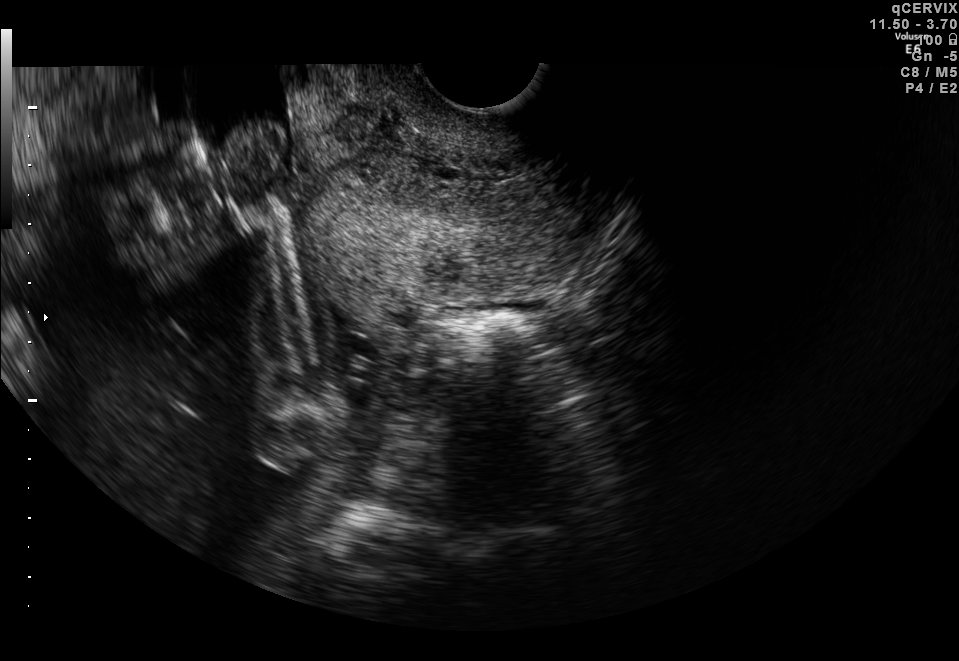
Classify this ultrasound image as one of these — fetal abdomen, fetal brain, fetal femur, fetal thorax, maternal cervix, or other. If it's fetal brain and one of the three standard brain planes (trans-thalamic, trans-cerebellum, trans-ventricular), name which.

Maternal cervix